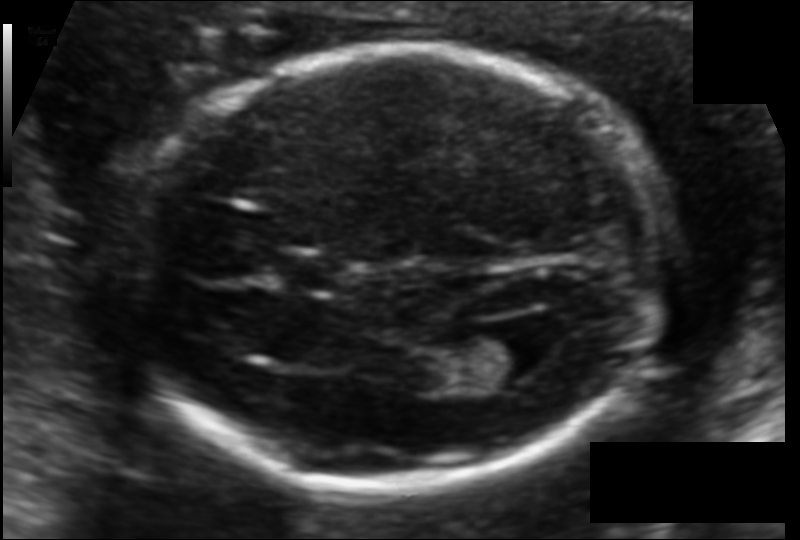
Fetal head ultrasound. Image width: 86.5 mm. Where is the lateral ventricle?

Lateral ventricle bounding box: [467,320,558,395]